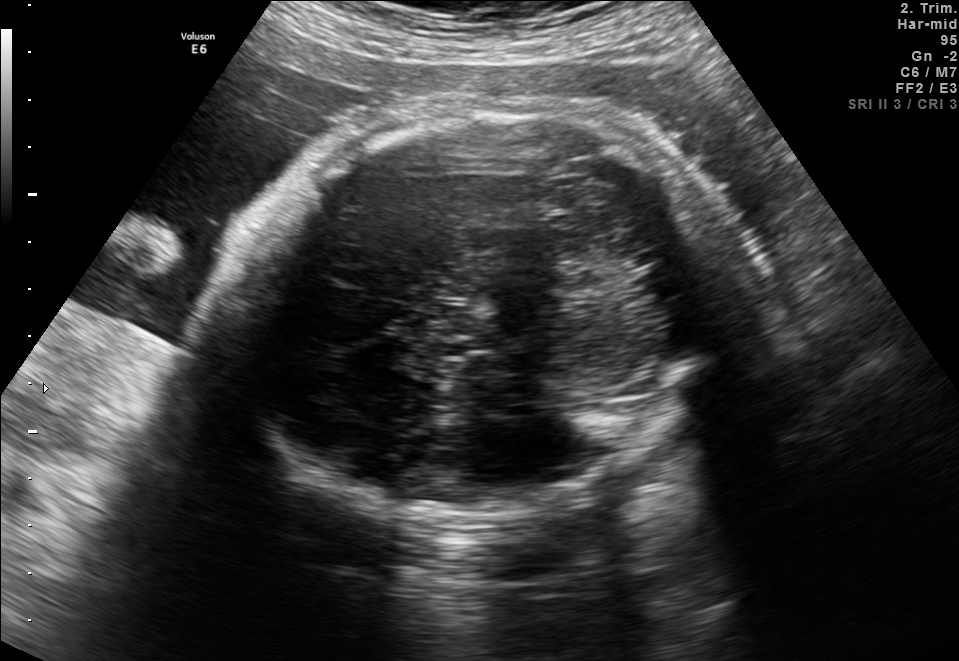
Fetal brain, trans-cerebellum plane. Locate the fetal head and, if visible, the cavum septum pellucidum (CSP) and lateral ventricle (LV). Give bounding boxes as [x1,y1,x2,y2].

Head: [240,103,729,518]